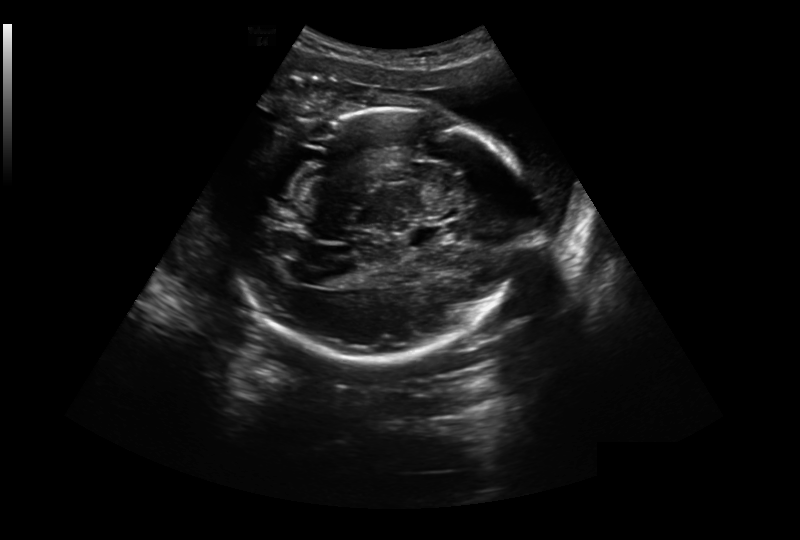
Estimate the fetal head circumference from this 2D ultrasound.

Head circumference: 270.5 mm (image width 243.0 mm).